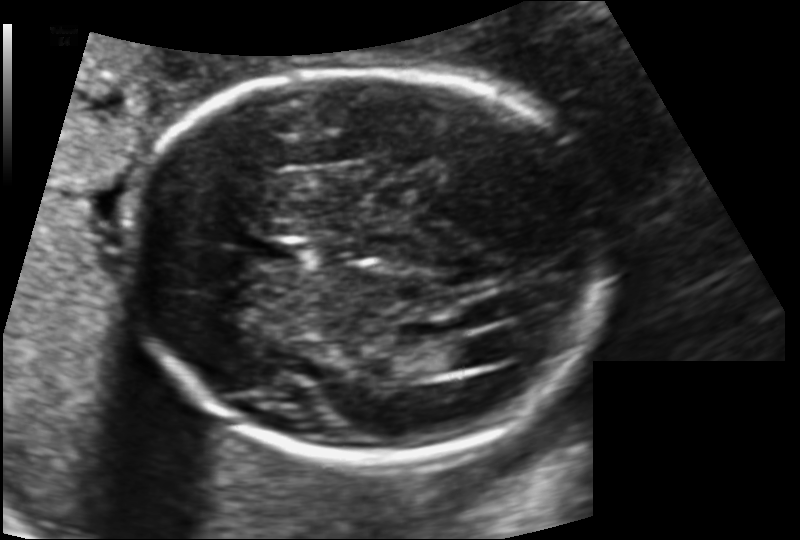
Measure the fetal head circumference shown in this ultrasound image. Image width: 107.8 mm.

Head circumference: 189.4 mm.